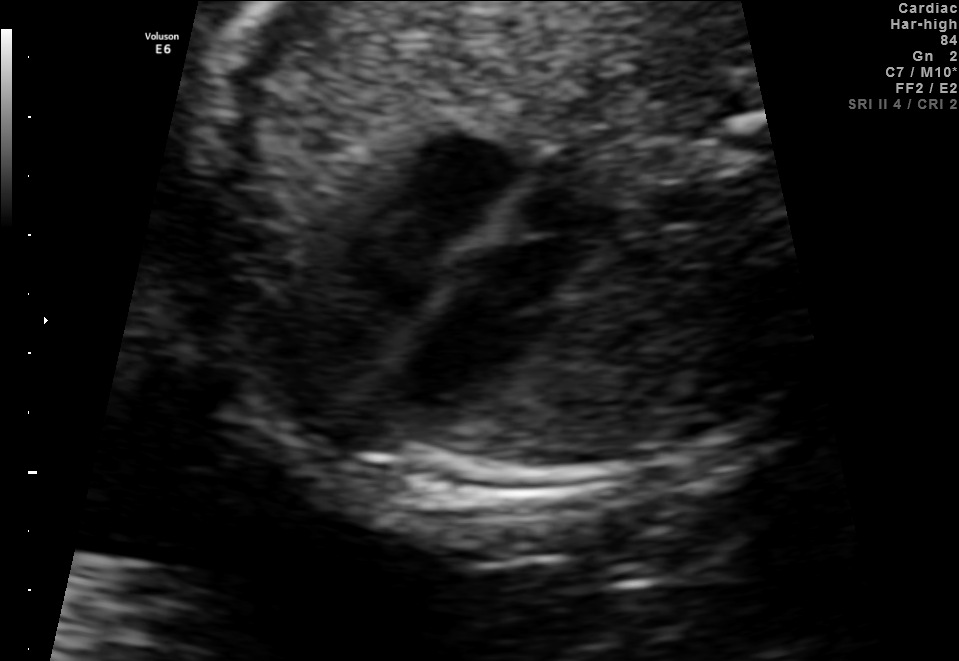
Identify the standard plane in this ultrasound image: fetal abdomen, fetal brain, fetal femur, fetal thorax, maternal cervix, or other. If it's fetal brain and one of the three standard brain planes (trans-thalamic, trans-cerebellum, trans-ventricular), name which.

Fetal thorax